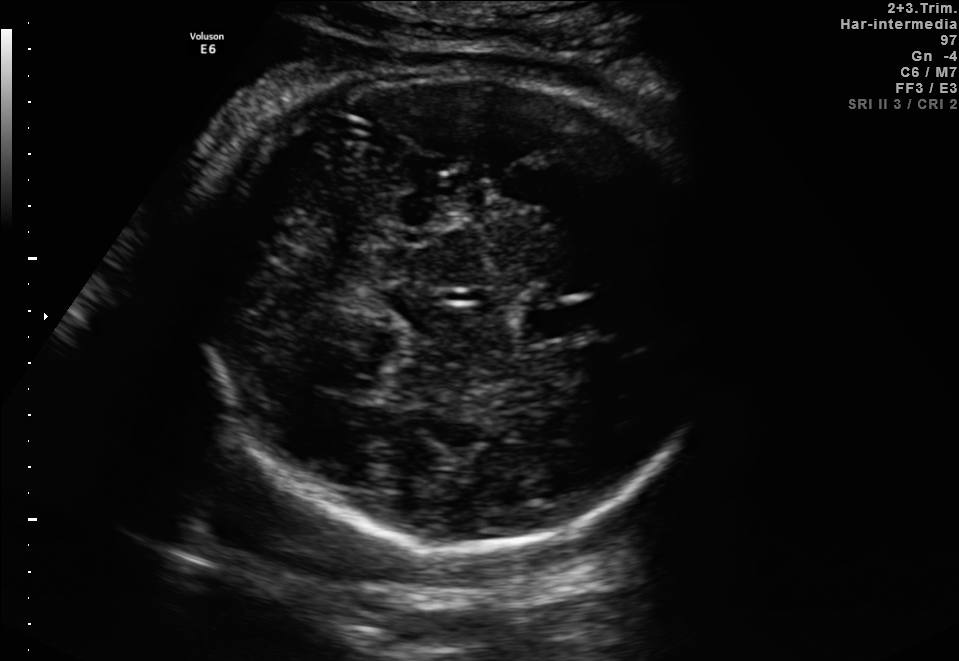
Fetal brain, trans-thalamic plane. Give [x1,y1,x2,y2] bounding boxes for each visible structure among: fetal head, CSP, LV.

Head: [192,72,715,545]
CSP: [524,299,594,343]